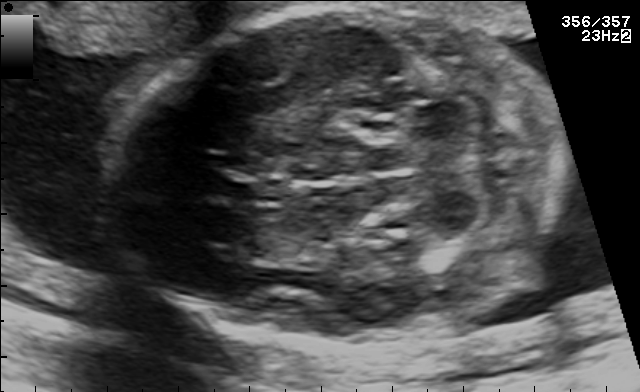
In this fetal brain, trans-cerebellum plane, give the bounding box of the fetal head.

[108,11,564,339]